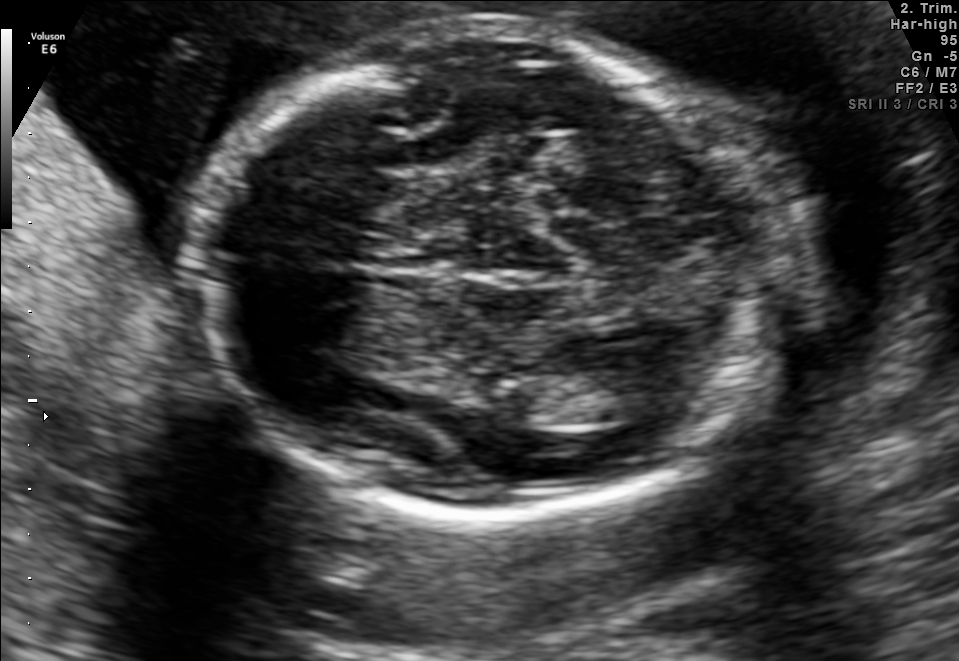
In this fetal brain, trans-thalamic plane, give bounding boxes for the head outline, cavum septum pellucidum (CSP), and lateral ventricle (LV), where visible.

Head: [198,29,787,512]
Lateral ventricle: [559,363,678,431]